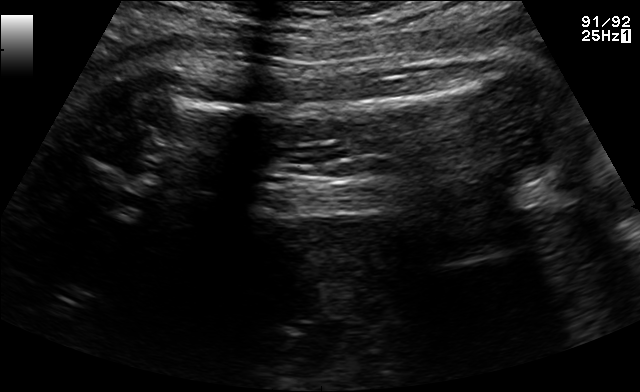
Identify the standard plane in this ultrasound image: fetal abdomen, fetal brain, fetal femur, fetal thorax, maternal cervix, or other. If it's fetal brain and one of the three standard brain planes (trans-thalamic, trans-cerebellum, trans-ventricular), name which.

Fetal femur